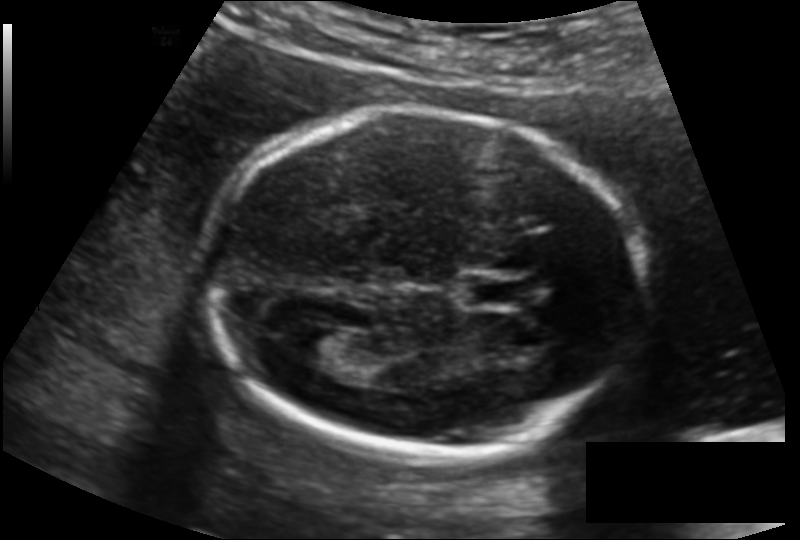
Estimate the fetal head circumference from this 2D ultrasound.

Head circumference: 170.8 mm (image width 107.6 mm).